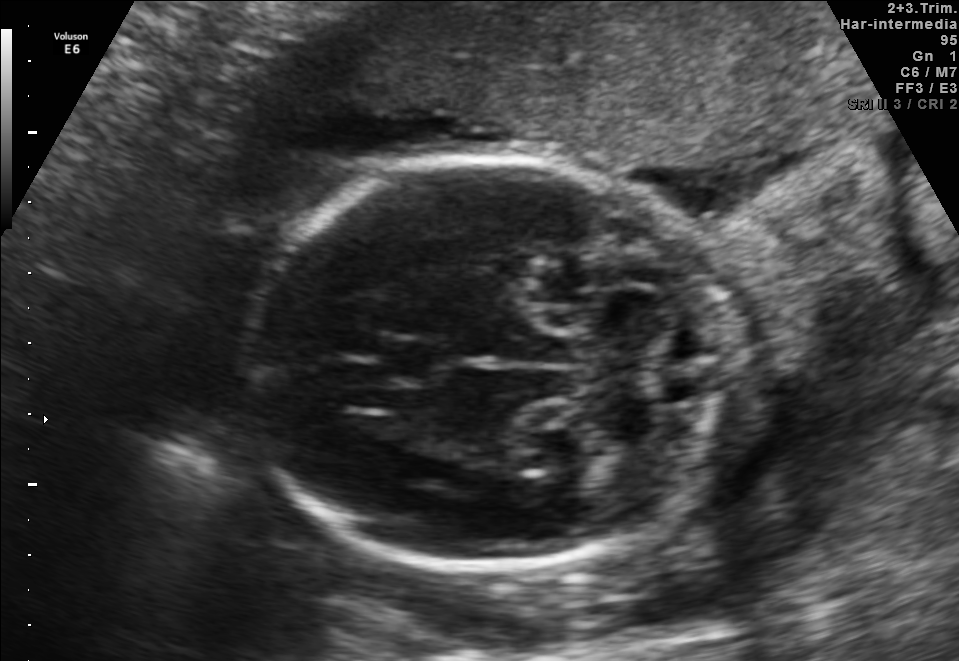
In this fetal brain, trans-cerebellum plane, give bounding boxes for the head outline, cavum septum pellucidum (CSP), and lateral ventricle (LV), where visible.

Head: [246,157,721,568]
CSP: [380,336,442,383]